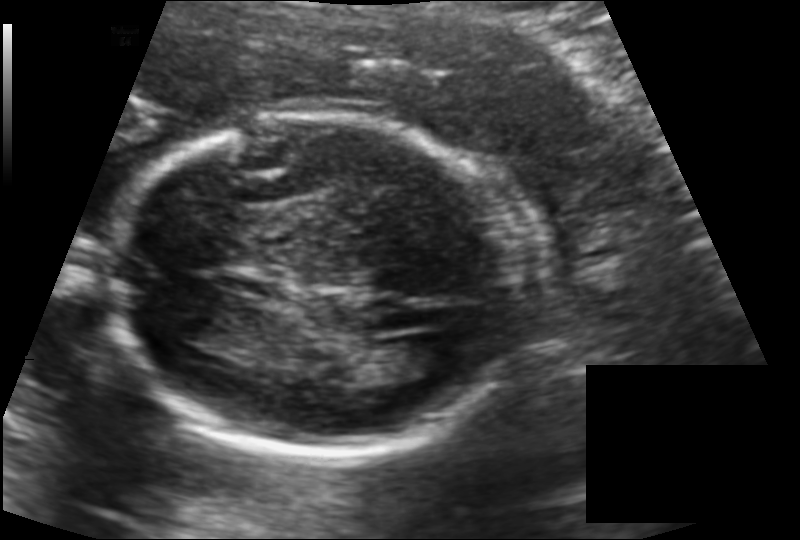
Fetal head ultrasound. Image width: 113.5 mm. Locate the fetal head.

Head: [111,115,522,459]